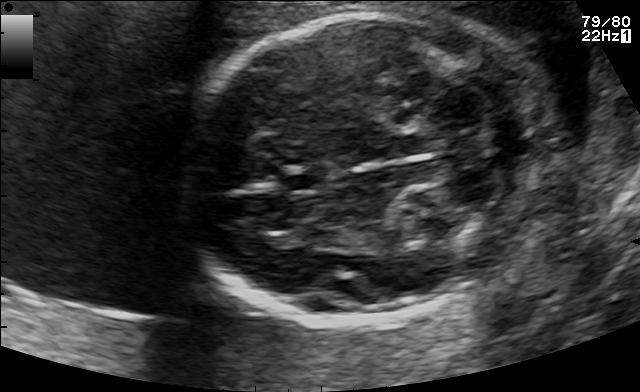
In this fetal brain, trans-cerebellum plane, give the bounding box of the fetal head.

[180,12,558,321]